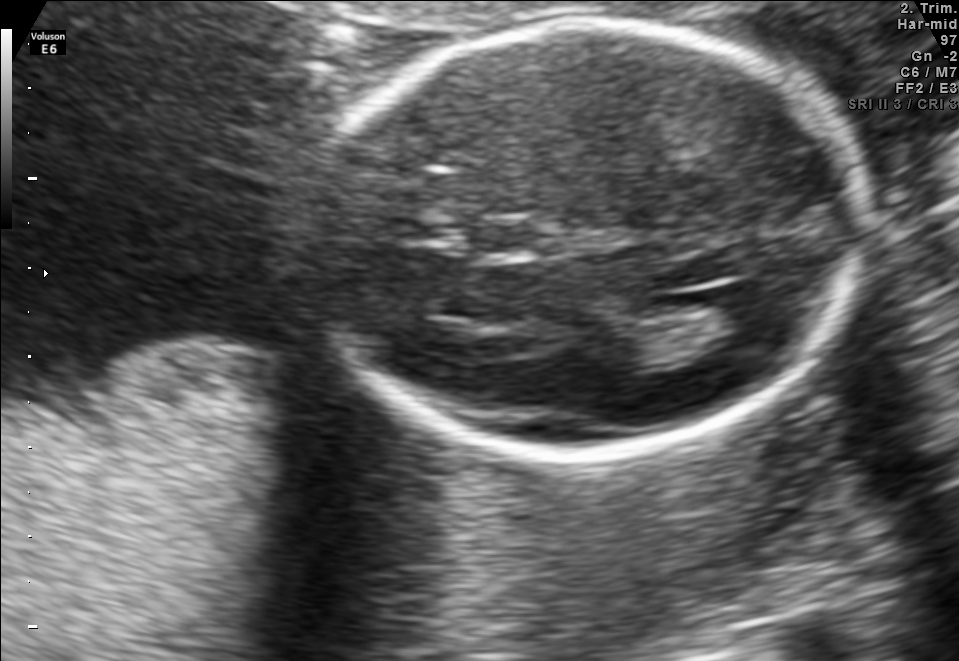
In this fetal brain, trans-ventricular plane, give the bounding box of the fetal head.

[305,15,874,462]